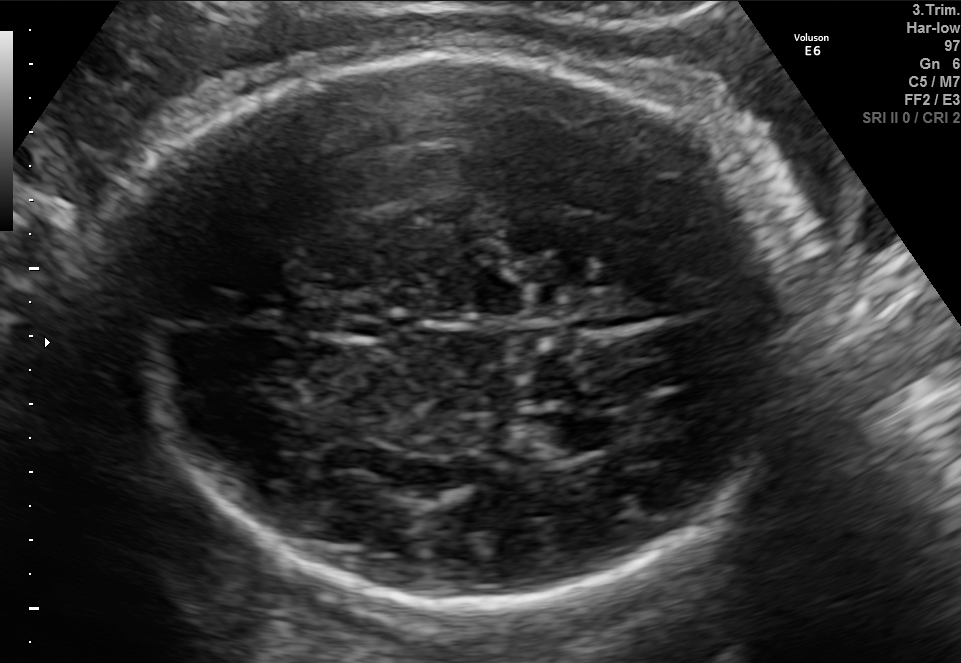
In this fetal brain, trans-thalamic plane, give the bounding box of the lateral ventricle.

[525,397,626,465]